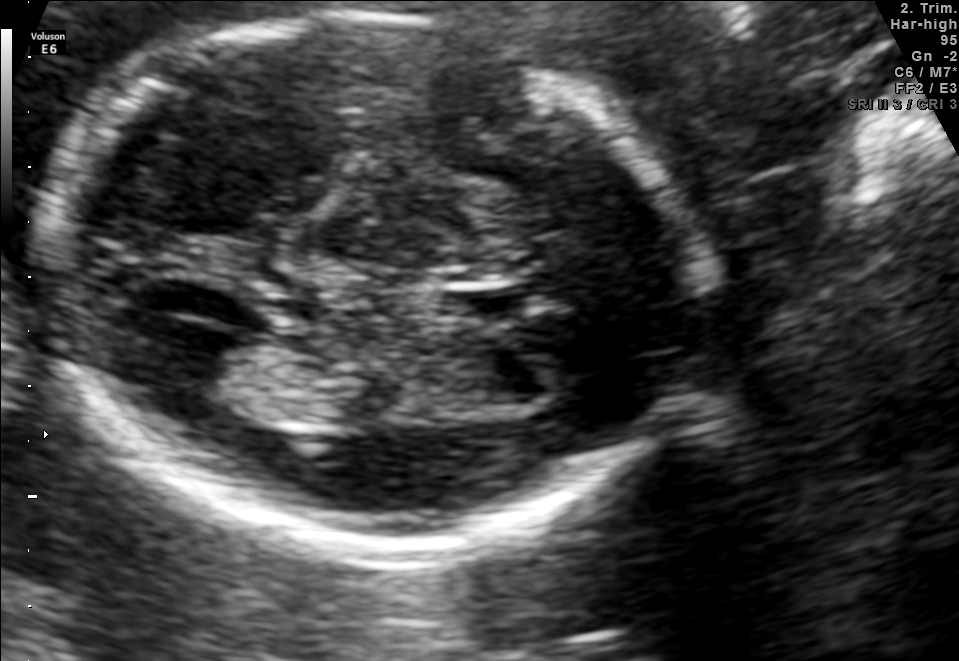
Fetal brain, trans-thalamic plane. Where is the fetal head?

Head bounding box: [38,17,703,550]